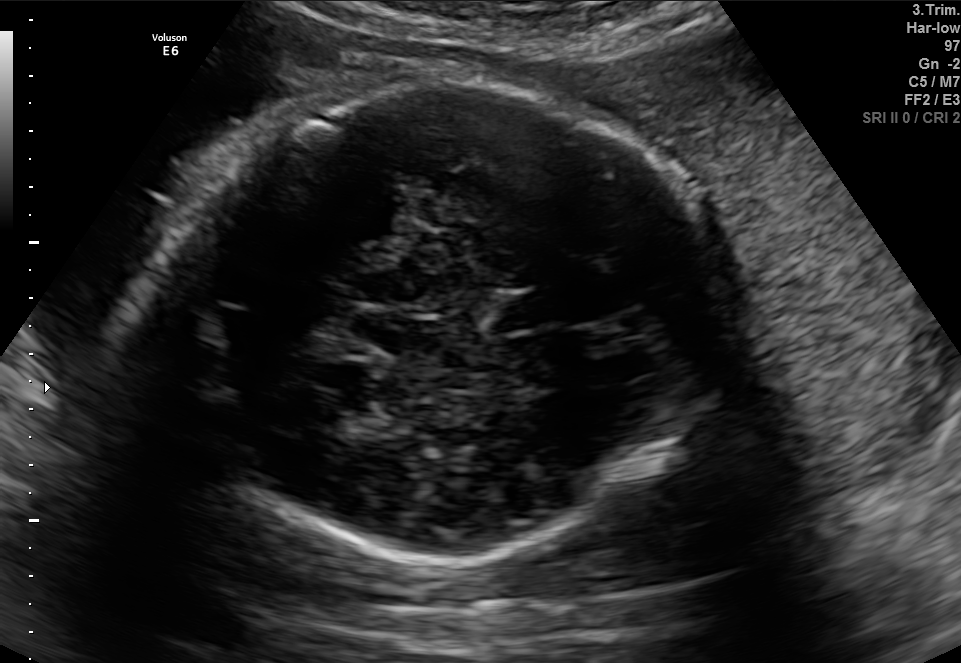
In this fetal brain, trans-thalamic plane, give the bounding box of the fetal head.

[168,79,714,560]